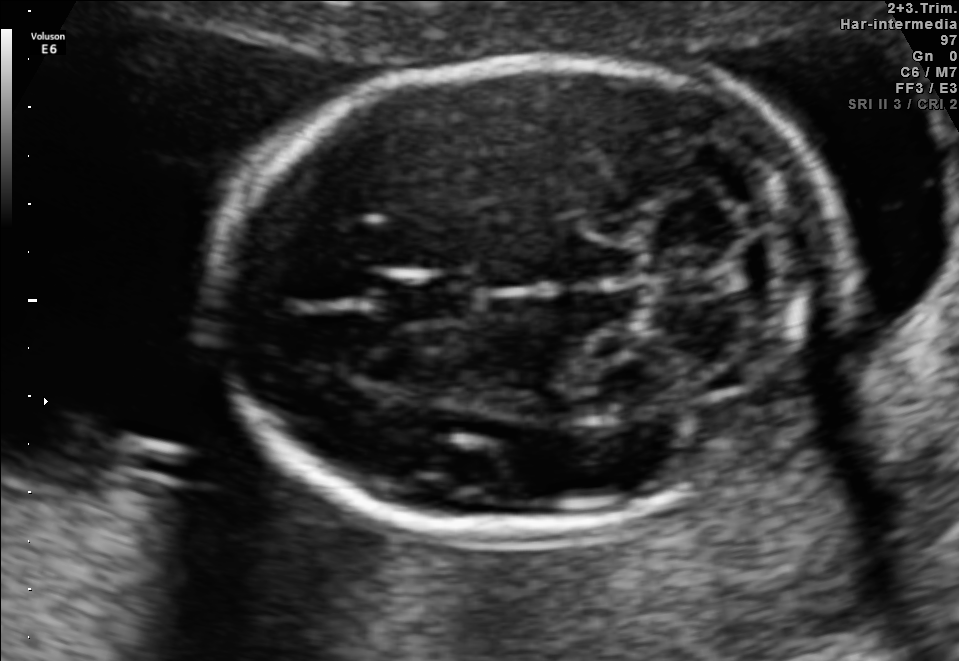
Fetal brain, trans-cerebellum plane. Locate the cavum septum pellucidum.

CSP: [377,269,483,327]